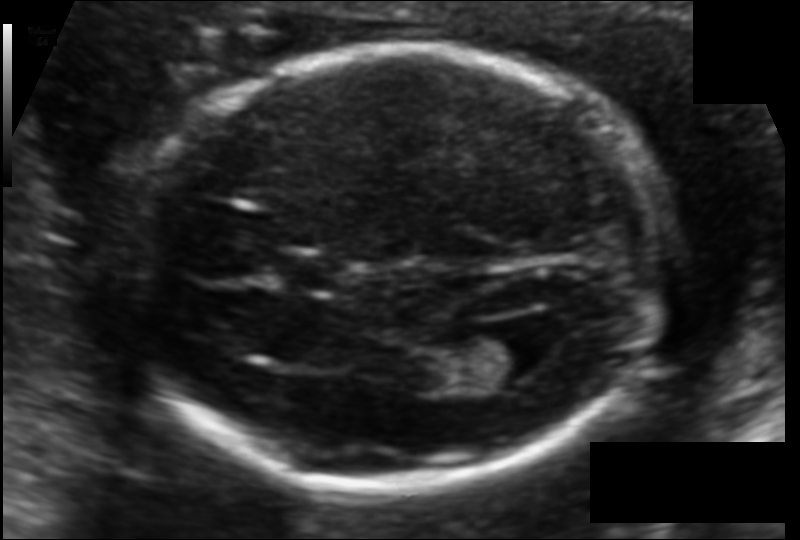
Fetal head ultrasound. Image width: 86.5 mm. Where is the fetal head?

Head bounding box: [134,50,667,490]